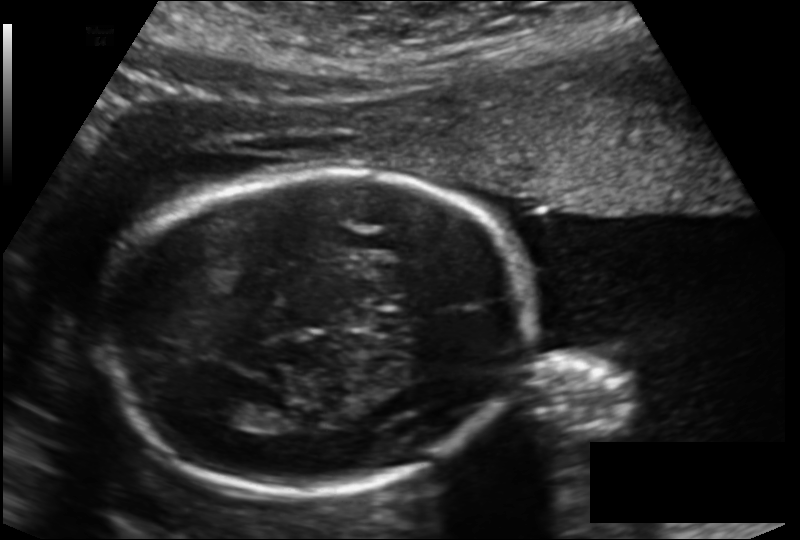
Fetal head ultrasound. Image width: 123.8 mm. Locate the fetal head.

Head: [108,172,531,494]